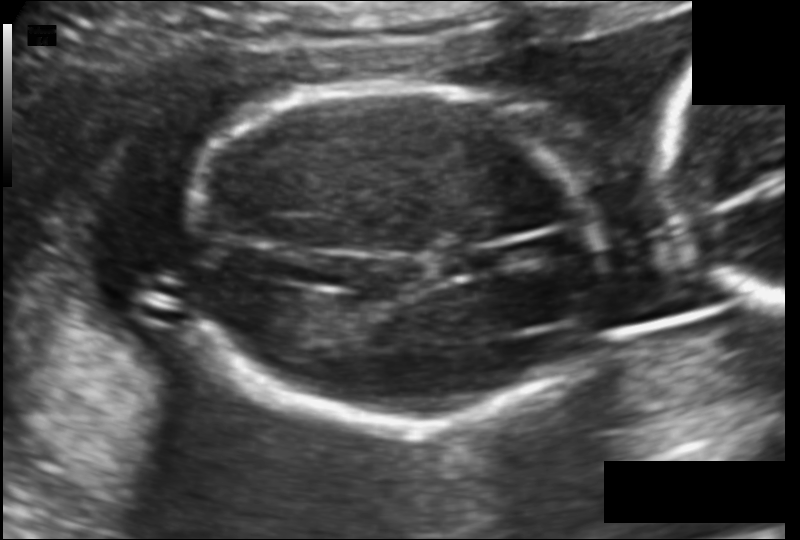
Fetal head ultrasound. Image width: 94.3 mm. Give [x1,y1,x2,y2] bounding boxes for each visible structure among: fetal head, CSP, LV.

Head: [183,83,601,425]
CSP: [441,248,486,277]